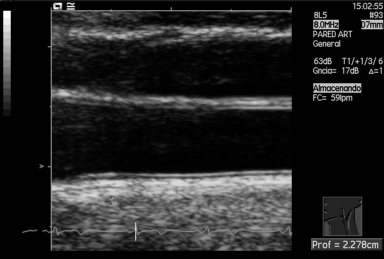
Which standard ultrasound plane is shown: fetal abdomen, fetal brain, fetal femur, fetal thorax, maternal cervix, or other? If it's fetal brain and one of the three standard brain planes (trans-thalamic, trans-cerebellum, trans-ventricular), name which.

Other